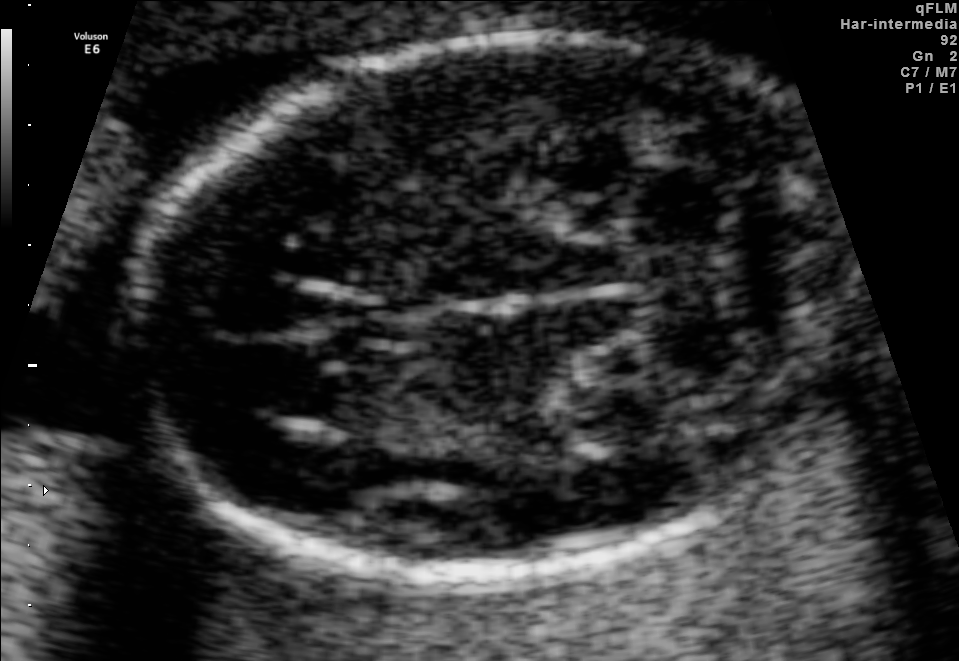
Fetal brain, trans-cerebellum plane. Where is the fetal head?

Head bounding box: [136,33,847,576]